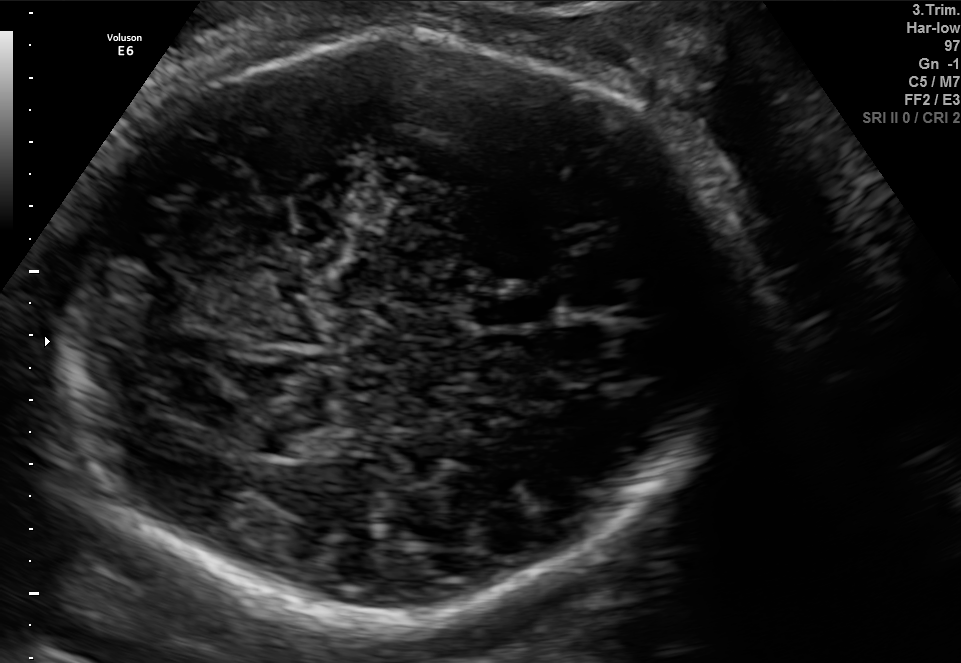
Fetal brain, trans-cerebellum plane. Where is the fetal head?

Head bounding box: [52,31,729,614]